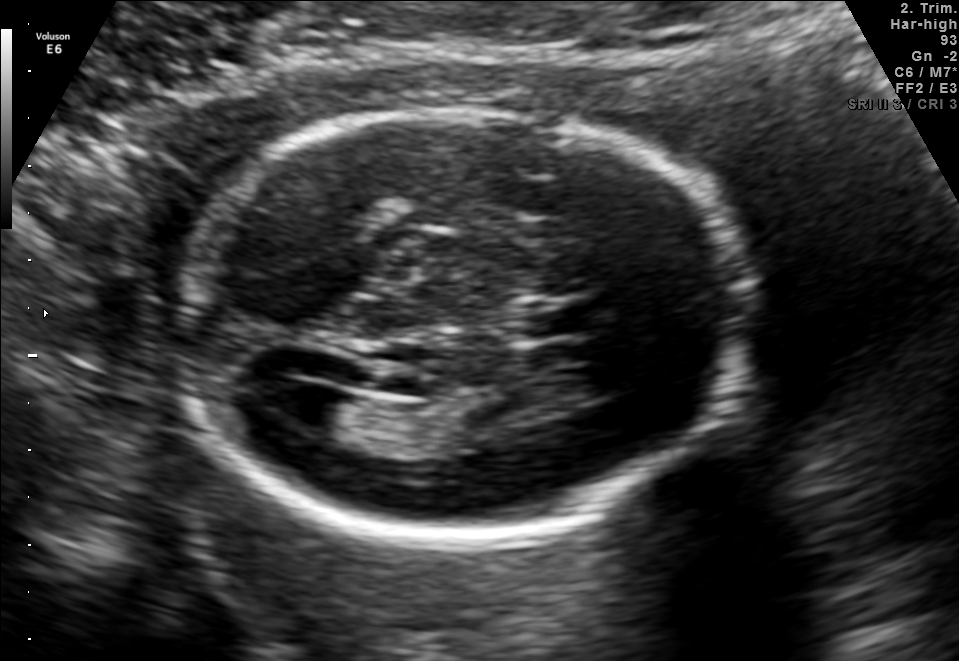
Fetal brain, trans-ventricular plane. Locate the cavum septum pellucidum.

CSP: [530,301,581,338]